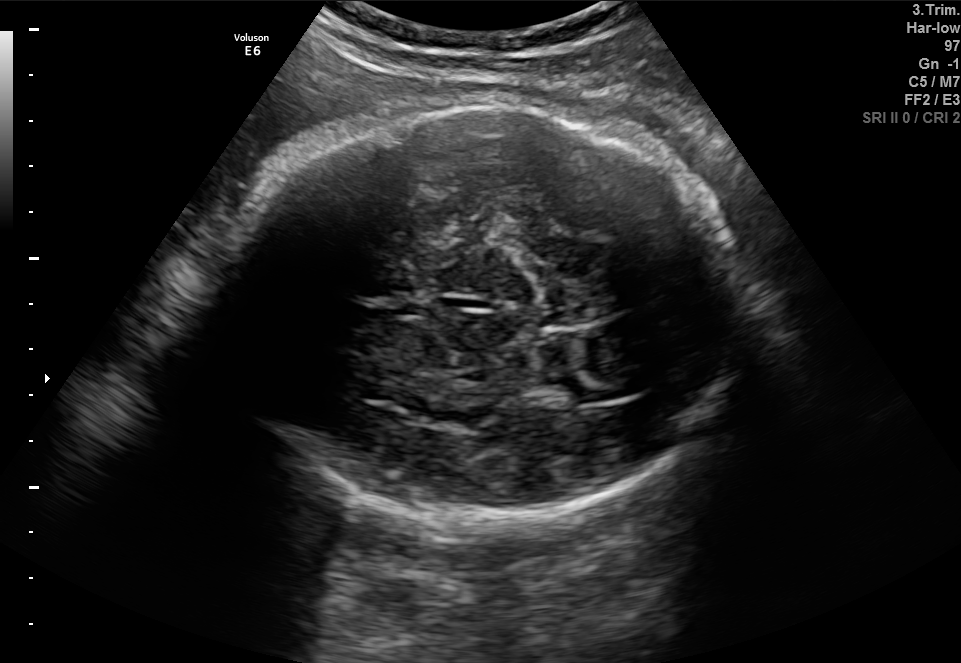
Fetal brain, trans-thalamic plane. Where is the fetal head?

Head bounding box: [213,94,744,531]